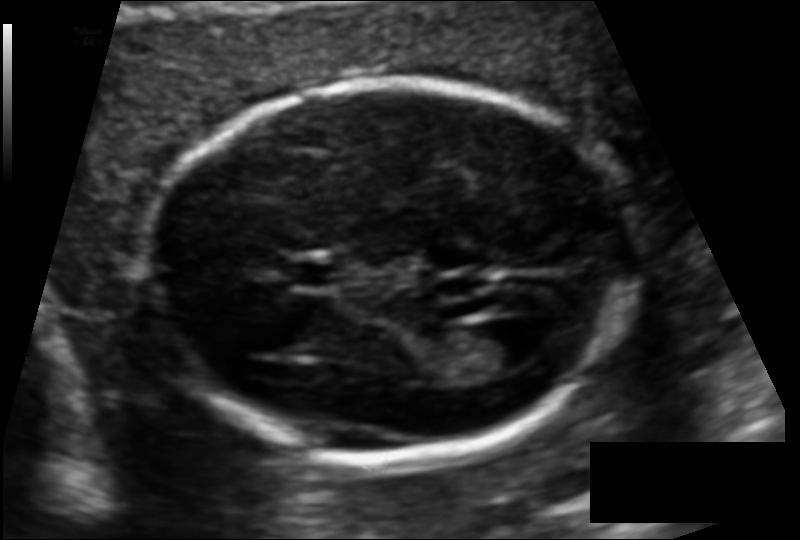
Estimate the fetal head circumference from this 2D ultrasound.

Head circumference: 155.3 mm (image width 88.0 mm).